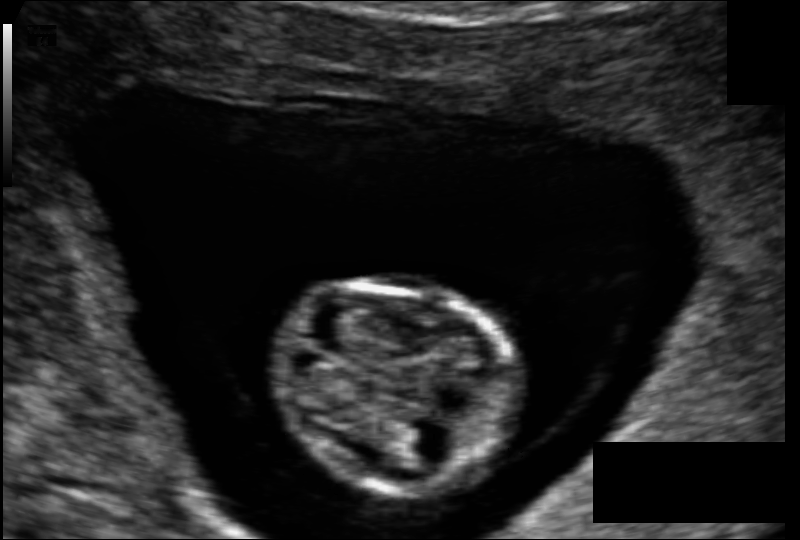
From this fetal ultrasound, estimate the head circumference (image width 71.4 mm).

Head circumference: 65.8 mm.